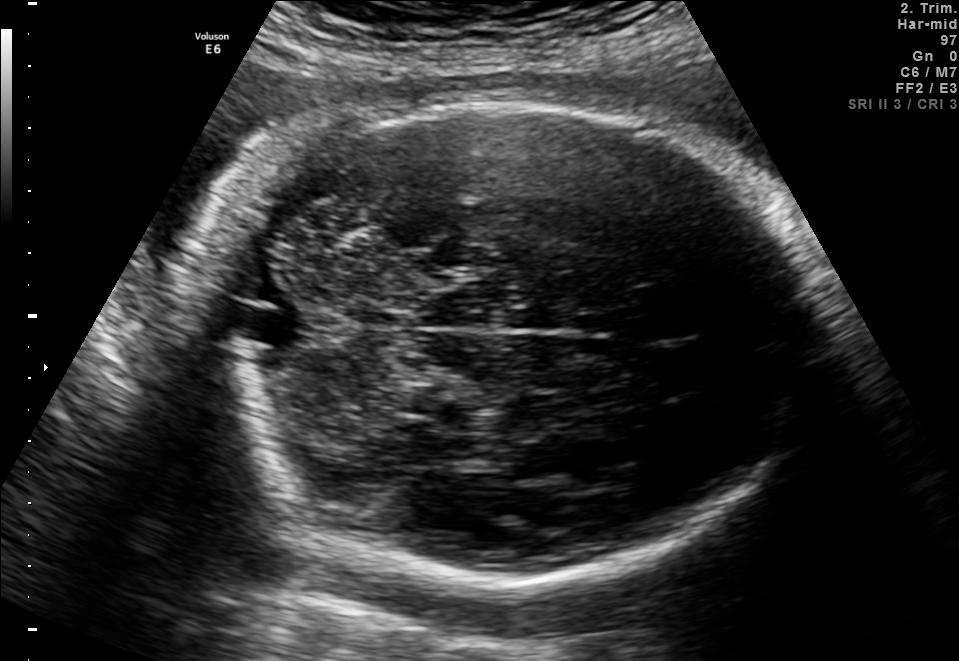
Fetal brain, trans-cerebellum plane. Locate the fetal head.

Head: [179,99,816,576]